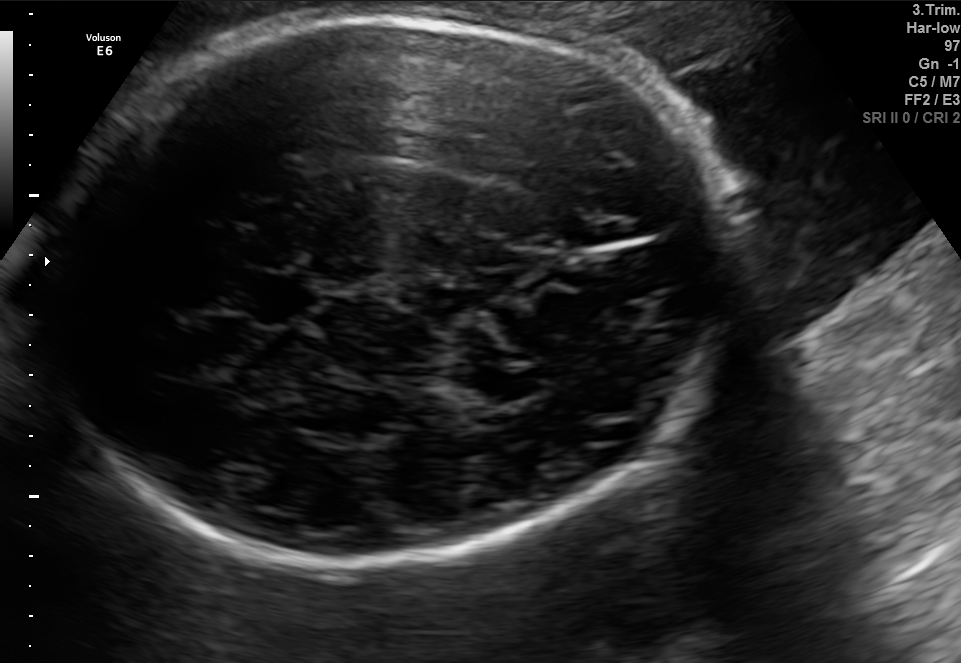
Fetal brain, trans-thalamic plane. Locate the cavum septum pellucidum.

CSP: [237,270,304,326]